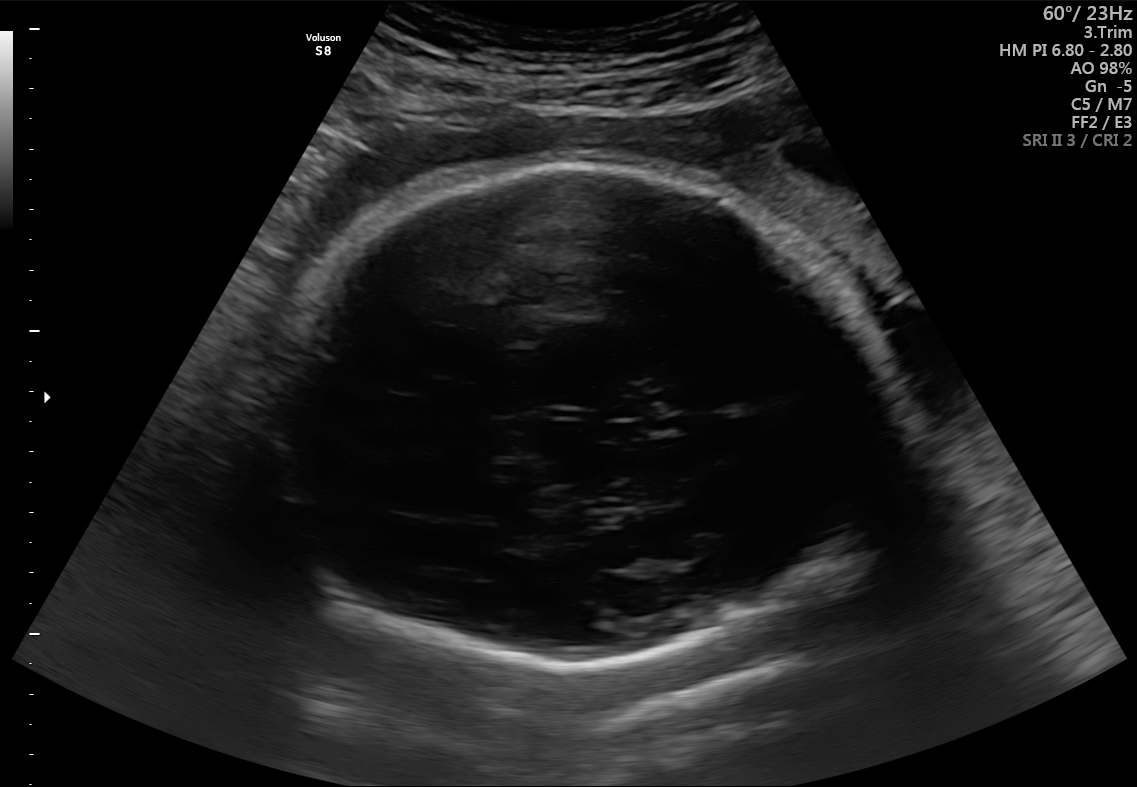
Identify the standard plane in this ultrasound image: fetal abdomen, fetal brain, fetal femur, fetal thorax, maternal cervix, or other. If it's fetal brain and one of the three standard brain planes (trans-thalamic, trans-cerebellum, trans-ventricular), name which.

Fetal brain (trans-thalamic plane)